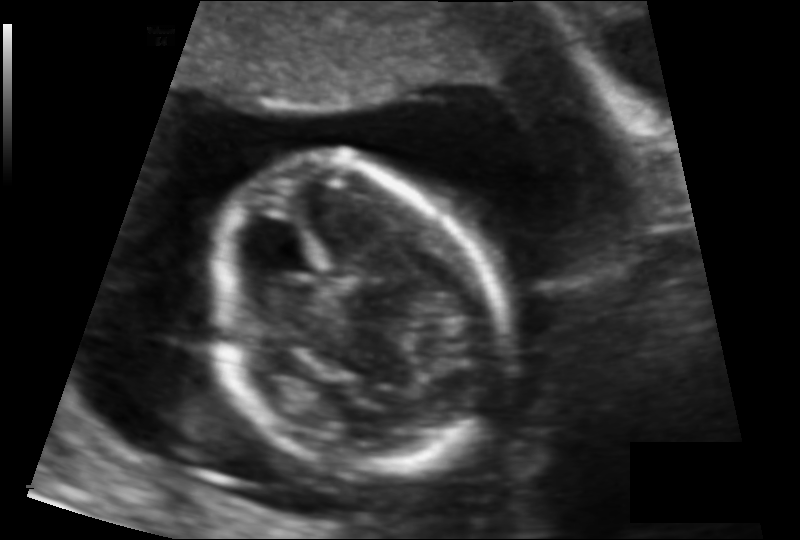
From this fetal ultrasound, estimate the head circumference (image width 82.6 mm).

Head circumference: 100.1 mm.